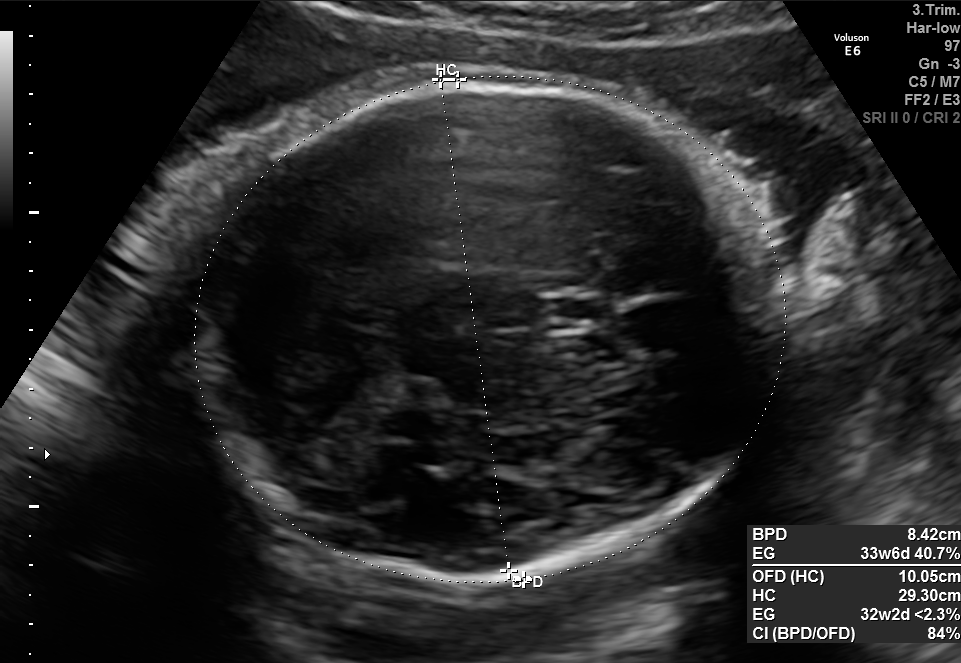
Fetal brain, trans-thalamic plane. Where is the cavum septum pellucidum?

CSP bounding box: [540,294,616,331]